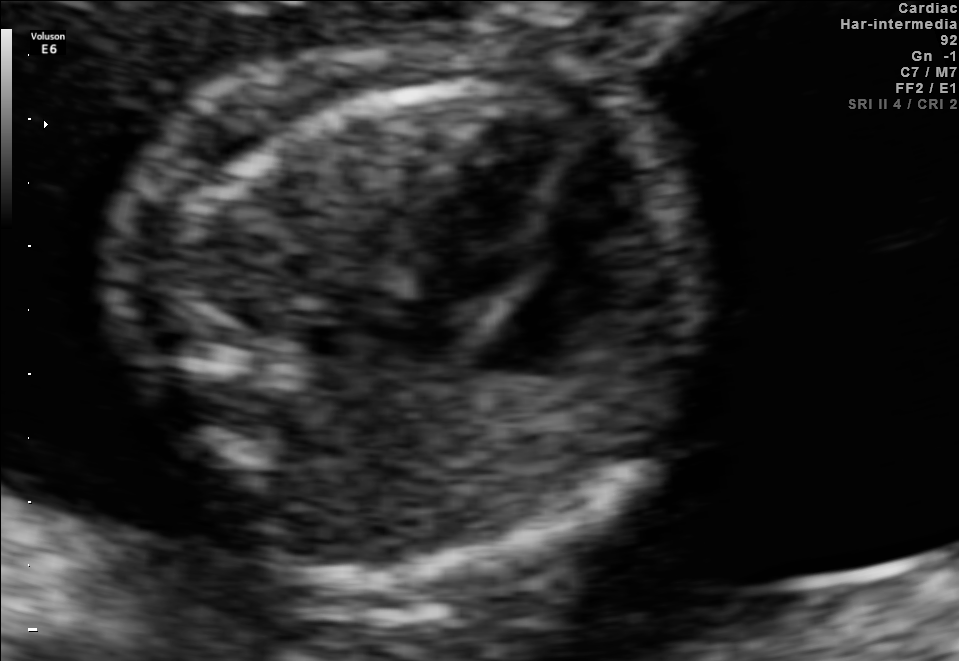
Which standard ultrasound plane is shown: fetal abdomen, fetal brain, fetal femur, fetal thorax, maternal cervix, or other? If it's fetal brain and one of the three standard brain planes (trans-thalamic, trans-cerebellum, trans-ventricular), name which.

Fetal thorax